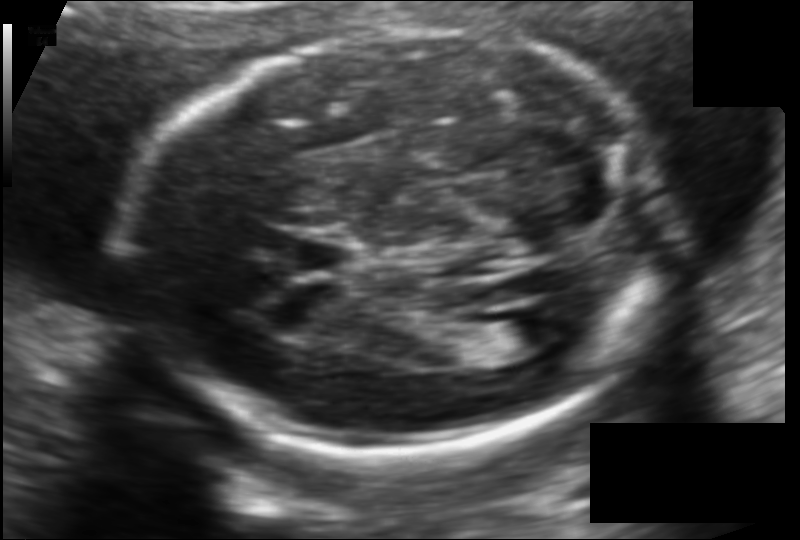
Estimate the fetal head circumference from this 2D ultrasound. Image width: 94.7 mm.

Head circumference: 185.4 mm.